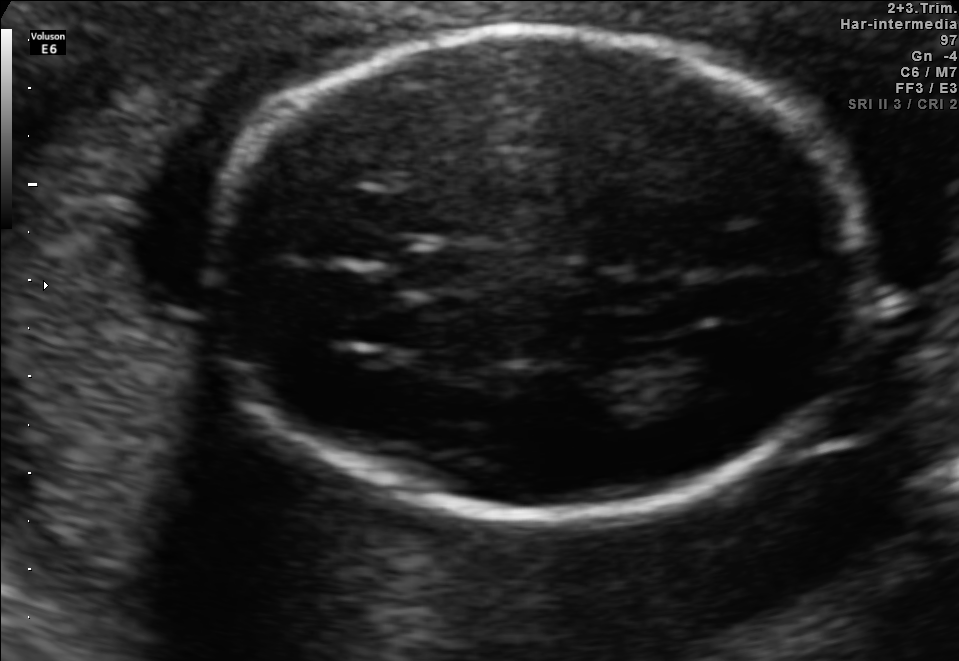
Which standard ultrasound plane is shown: fetal abdomen, fetal brain, fetal femur, fetal thorax, maternal cervix, or other? If it's fetal brain and one of the three standard brain planes (trans-thalamic, trans-cerebellum, trans-ventricular), name which.

Fetal brain (trans-thalamic plane)